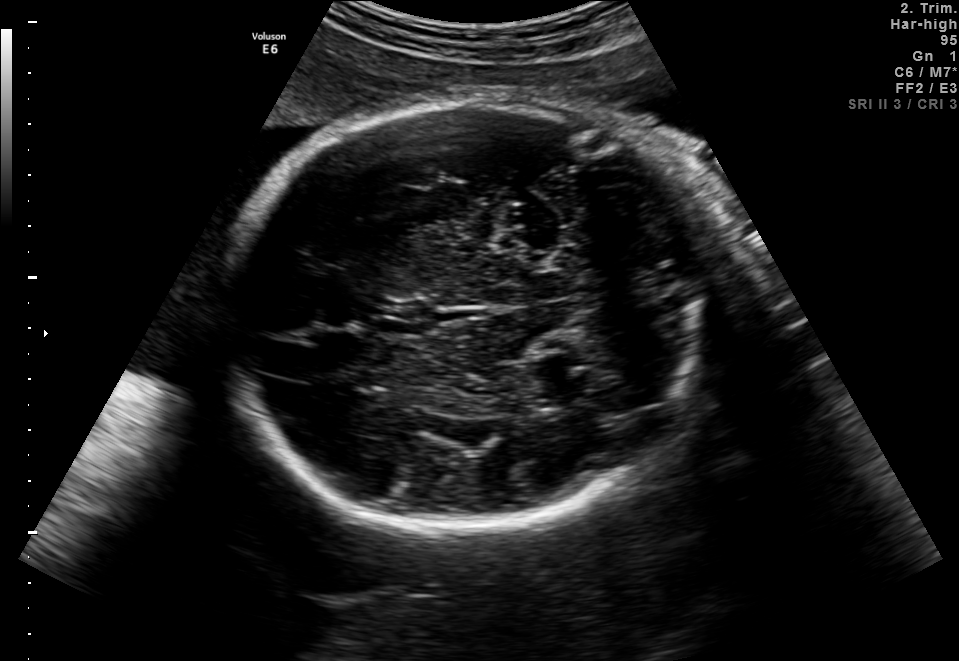
Fetal brain, trans-thalamic plane. Give [x1,y1,x2,y2] bounding boxes for each visible structure among: fetal head, CSP, LV.

Head: [223,98,712,531]